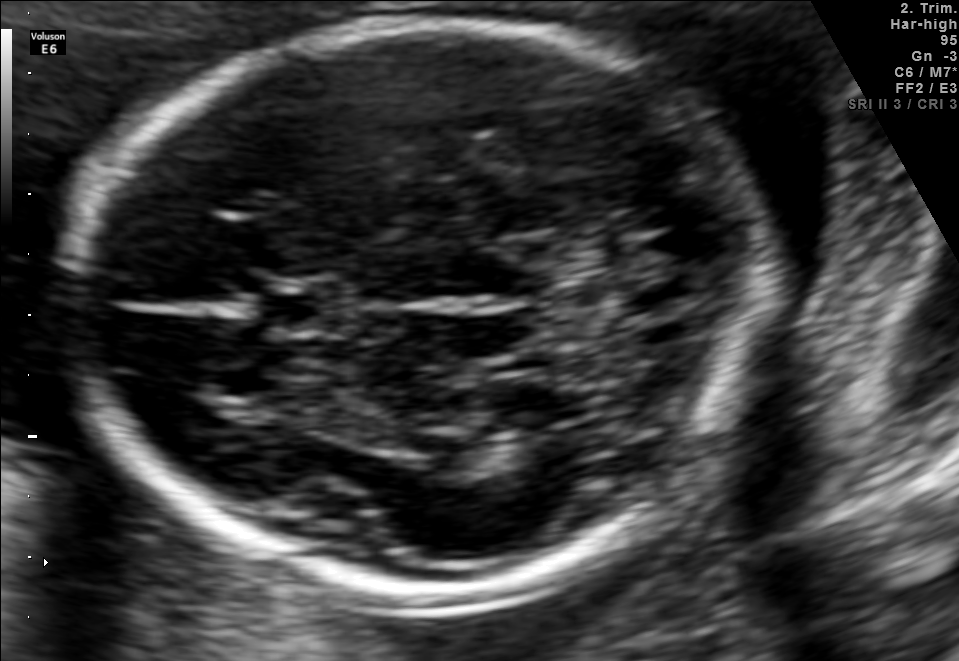
In this fetal brain, trans-thalamic plane, give the bounding box of the fetal head.

[70,24,781,597]